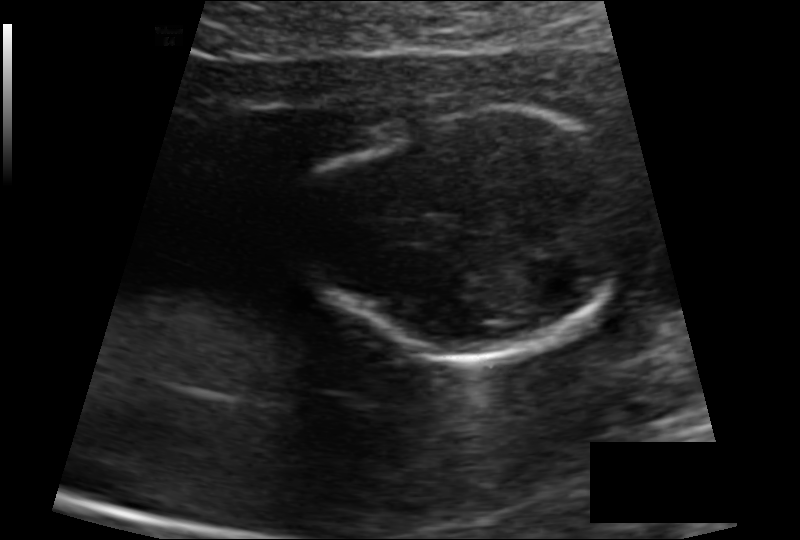
In this fetal head ultrasound, give the bounding box of the fetal head. Image width: 87.9 mm.

[304,108,633,357]